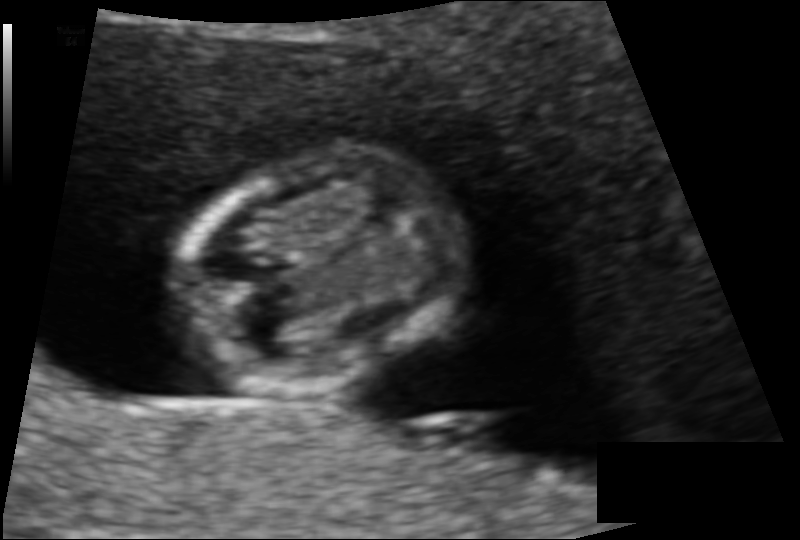
Estimate the fetal head circumference from this 2D ultrasound.

Head circumference: 74.0 mm (image width 68.5 mm).